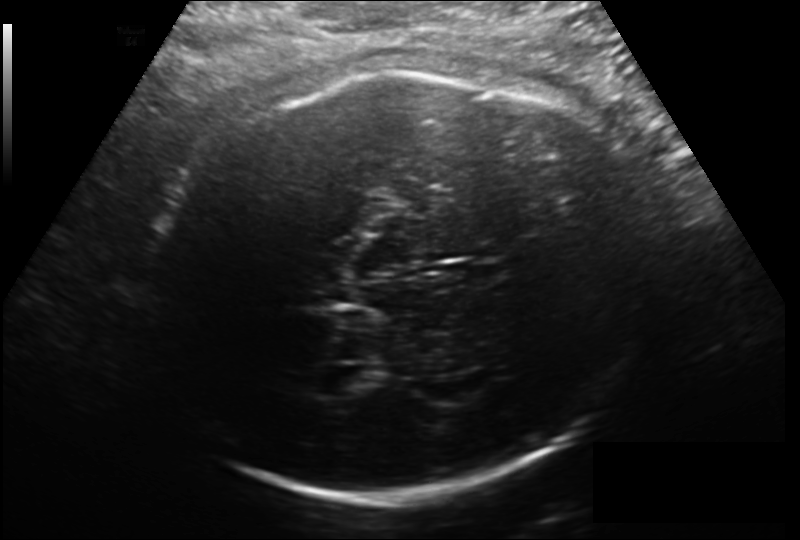
Estimate the fetal head circumference from this 2D ultrasound.

Head circumference: 314.1 mm (image width 164.8 mm).